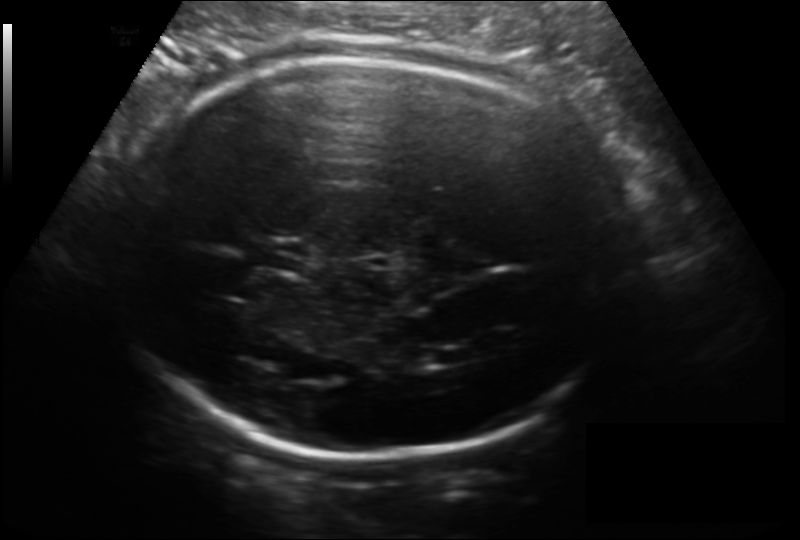
What is the fetal head circumference? Image width is 133.1 mm.

243.1 mm